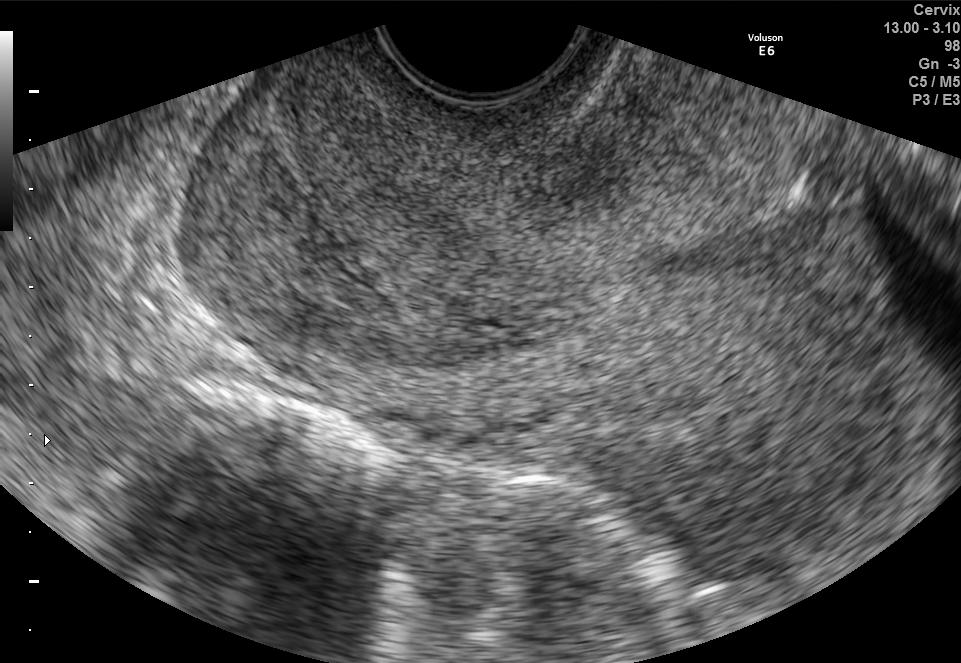
This is a 2D ultrasound frame. Does it show fetal abdomen, fetal brain, fetal femur, fetal thorax, maternal cervix, or other? If it's fetal brain and one of the three standard brain planes (trans-thalamic, trans-cerebellum, trans-ventricular), name which.

Maternal cervix